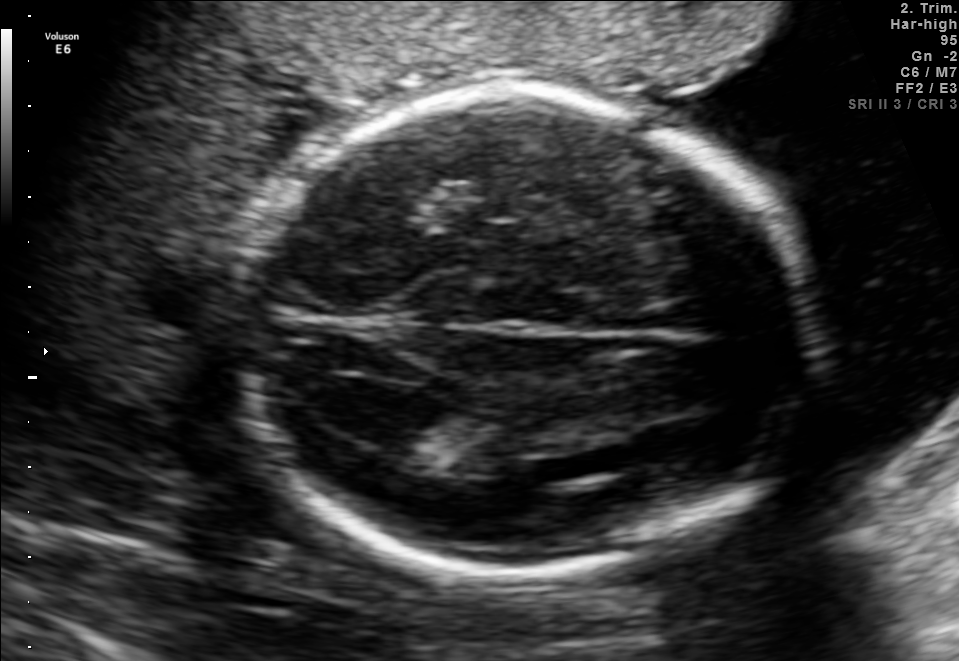
Fetal brain, trans-ventricular plane. Give [x1,y1,x2,y2] bounding boxes for each visible structure among: fetal head, CSP, LV.

Head: [223,77,836,590]
Lateral ventricle: [320,359,448,462]